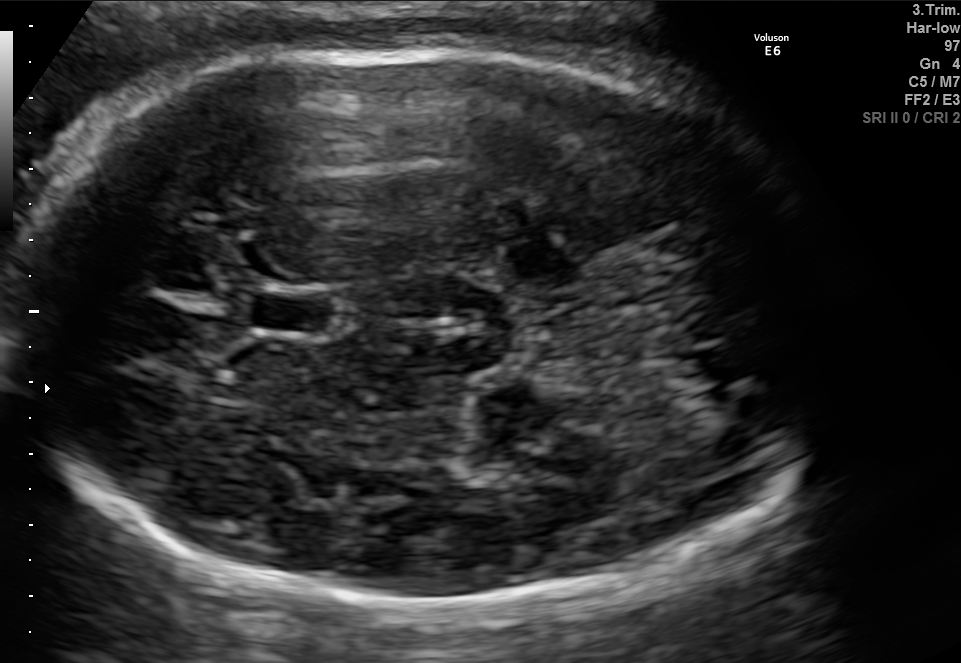
In this fetal brain, trans-thalamic plane, give the bounding box of the fetal head.

[7,48,830,605]